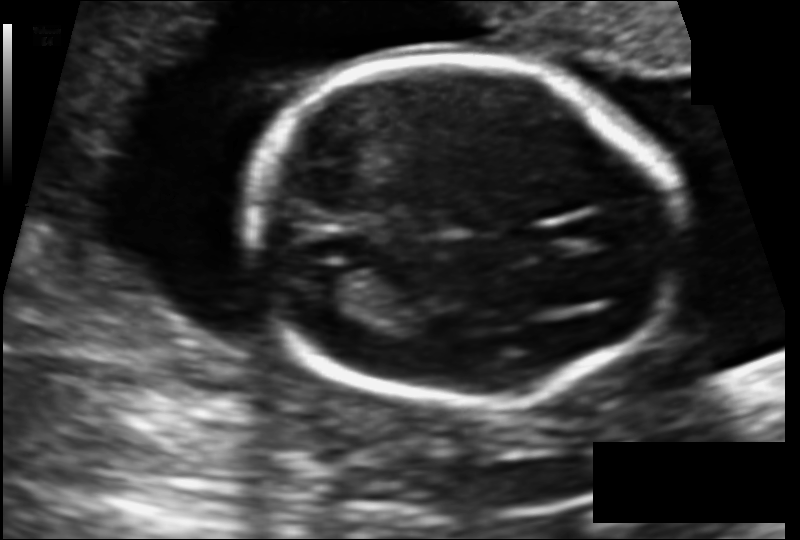
What is the fetal head circumference? Image width is 96.7 mm.

153.8 mm